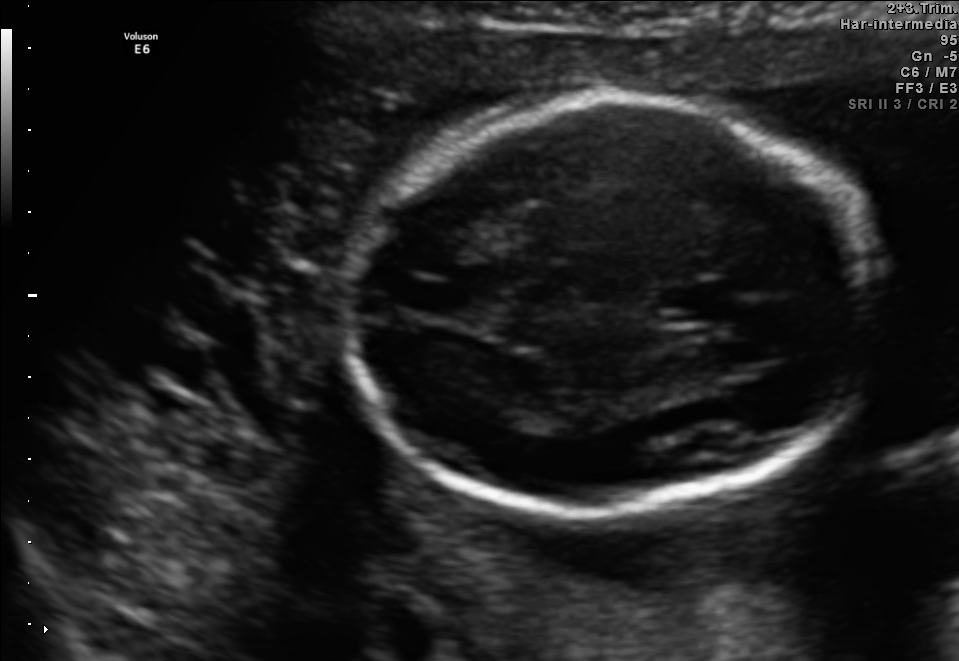
Fetal brain, trans-thalamic plane. Locate the fetal head and, if visible, the cavum septum pellucidum (CSP) and lateral ventricle (LV). Give bounding boxes as [x1,y1,x2,y2].

Head: [345,100,880,509]
CSP: [660,280,730,324]